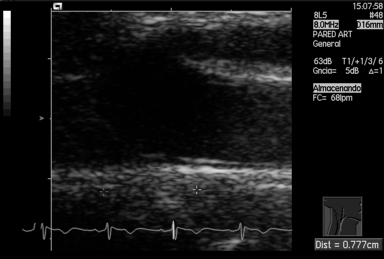
This is a 2D ultrasound frame. Does it show fetal abdomen, fetal brain, fetal femur, fetal thorax, maternal cervix, or other? If it's fetal brain and one of the three standard brain planes (trans-thalamic, trans-cerebellum, trans-ventricular), name which.

Other